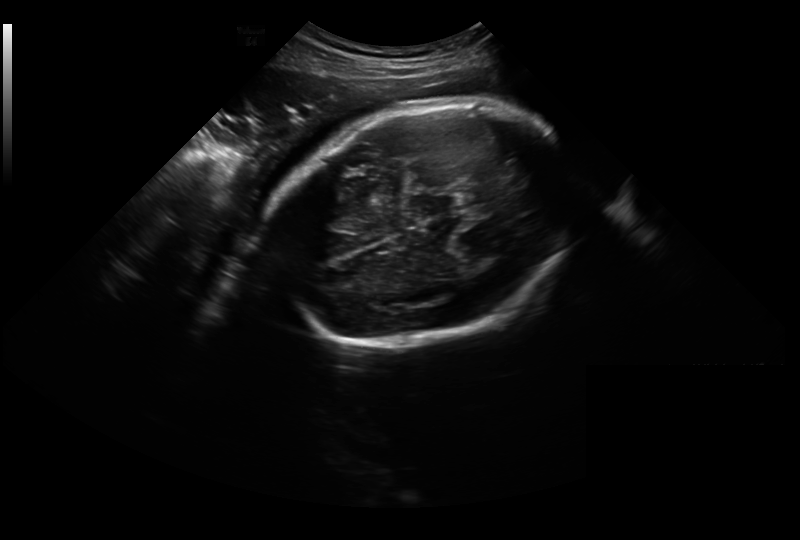
Estimate the fetal head circumference from this 2D ultrasound. Image width: 261.1 mm.

Head circumference: 288.2 mm.